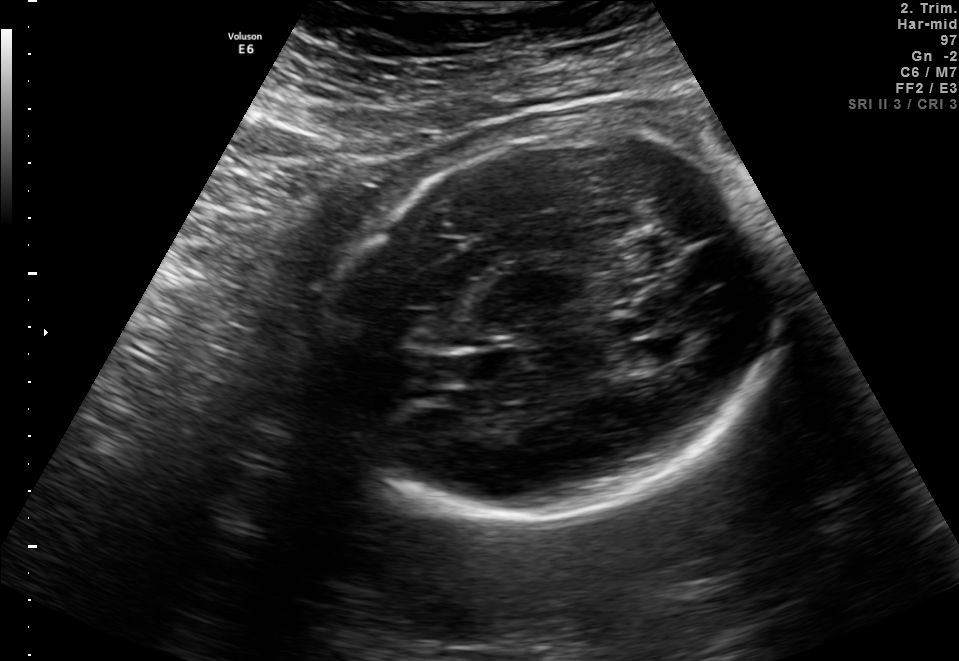
Fetal brain, trans-ventricular plane. Locate the fetal head.

Head: [317,127,790,526]